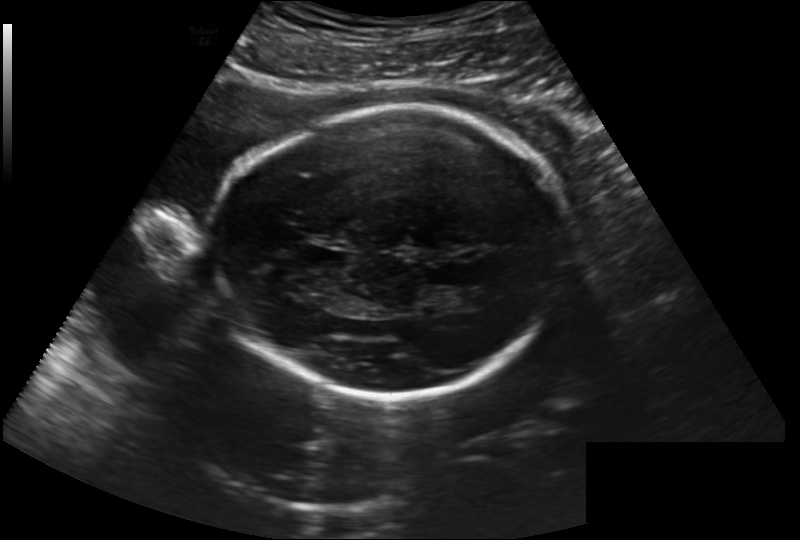
Fetal head ultrasound. Image width: 177.2 mm. Where is the fetal head?

Head bounding box: [214,107,568,399]